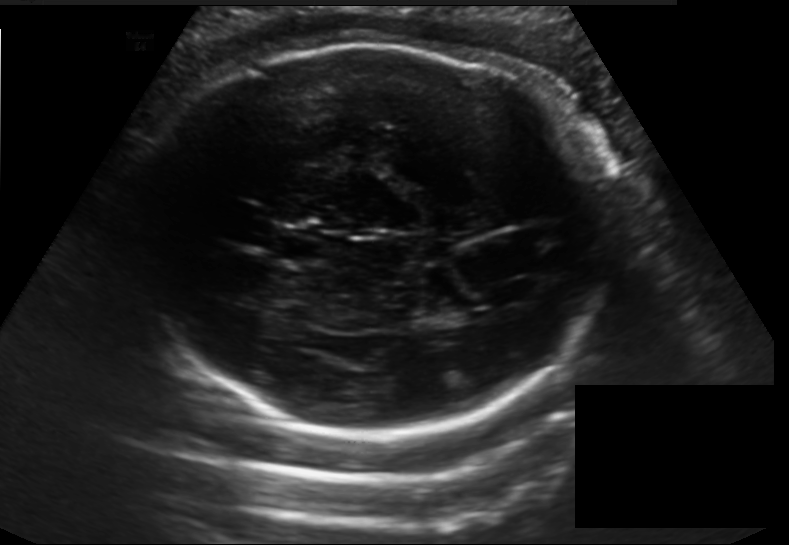
Measure the fetal head circumference shown in this ultrasound image. Image width: 156.6 mm.

Head circumference: 283.5 mm.